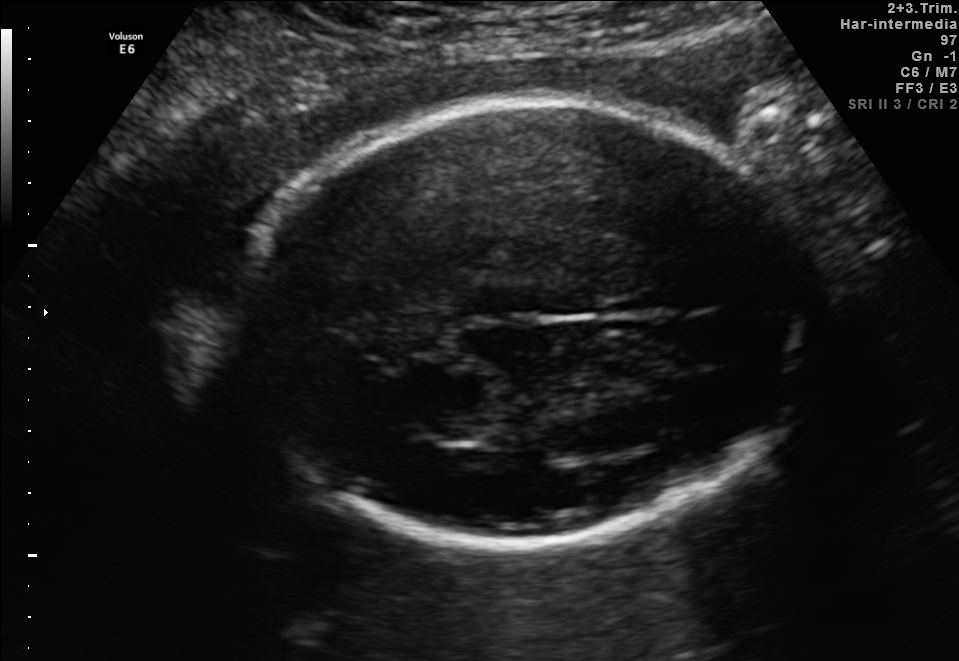
Fetal brain, trans-thalamic plane. Locate the fetal head and, if visible, the cavum septum pellucidum (CSP) and lateral ventricle (LV). Give bounding boxes as [x1,y1,x2,y2].

Head: [222,102,833,547]